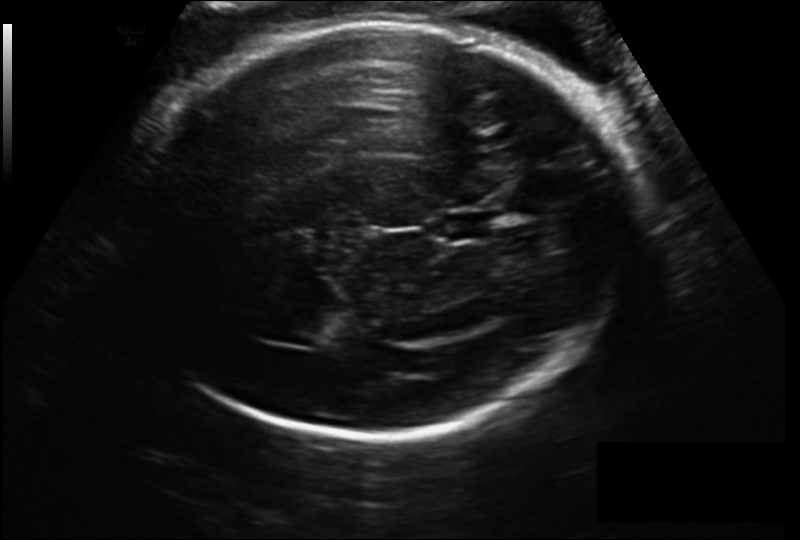
Fetal head ultrasound. Image width: 164.9 mm. Locate the lateral ventricle.

Lateral ventricle: [275,309,330,348]